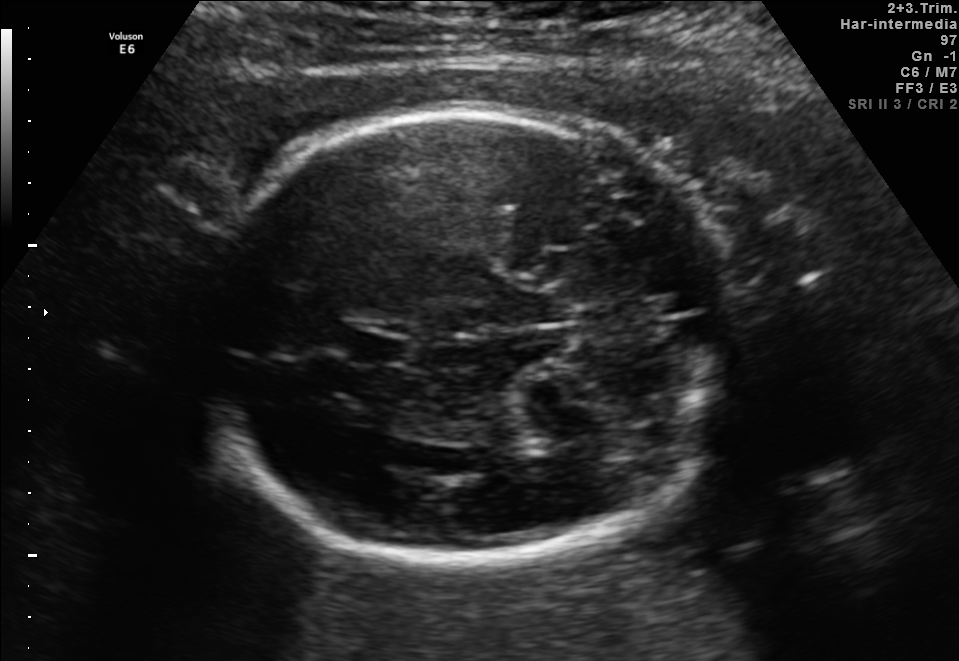
Fetal brain, trans-cerebellum plane. Give [x1,y1,x2,y2] bounding boxes for each visible structure among: fetal head, CSP, LV.

Head: [201,109,738,560]
CSP: [348,329,410,369]